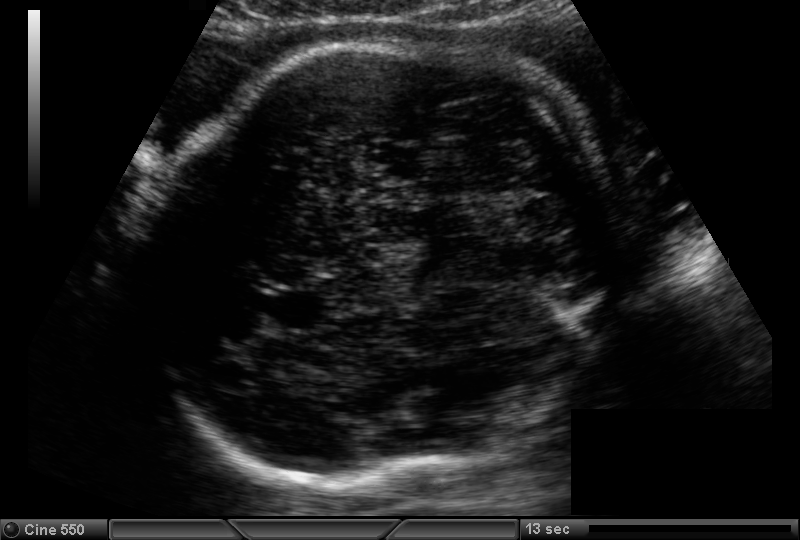
From this fetal ultrasound, estimate the head circumference (image width 144.1 mm).

Head circumference: 268.8 mm.